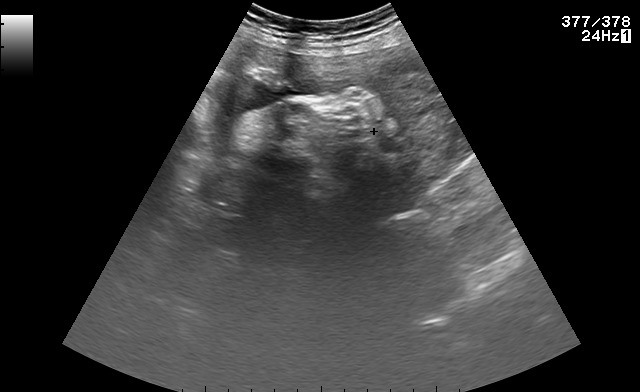
Which standard ultrasound plane is shown: fetal abdomen, fetal brain, fetal femur, fetal thorax, maternal cervix, or other? If it's fetal brain and one of the three standard brain planes (trans-thalamic, trans-cerebellum, trans-ventricular), name which.

Other